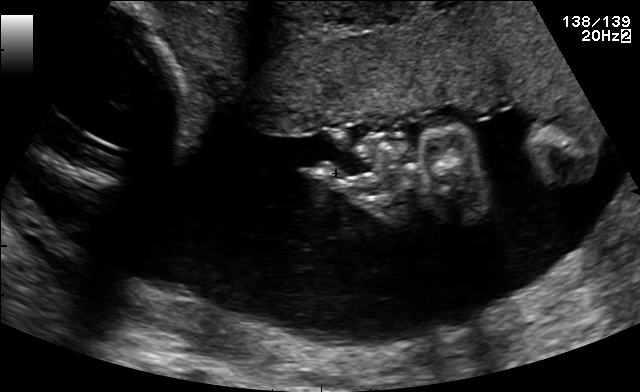
This is a 2D ultrasound frame. Does it show fetal abdomen, fetal brain, fetal femur, fetal thorax, maternal cervix, or other? If it's fetal brain and one of the three standard brain planes (trans-thalamic, trans-cerebellum, trans-ventricular), name which.

Other